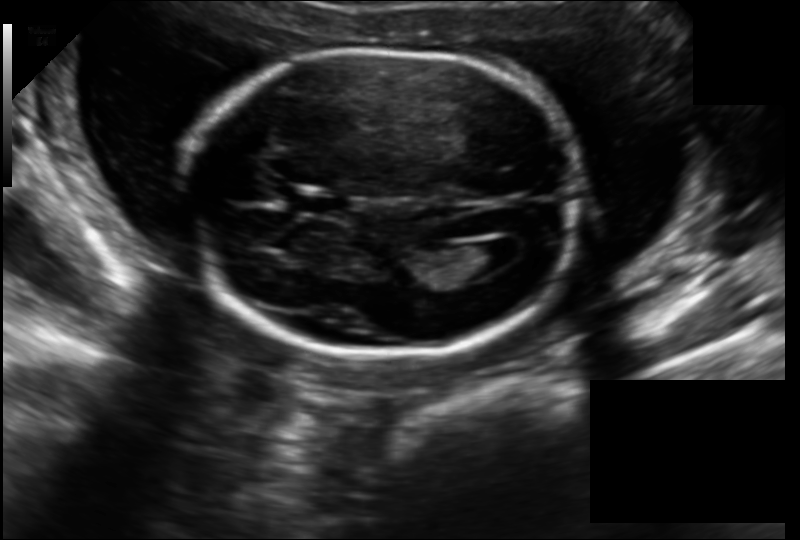
Fetal head ultrasound. Image width: 125.8 mm. Locate the cavum septum pellucidum.

CSP: [290,191,351,218]